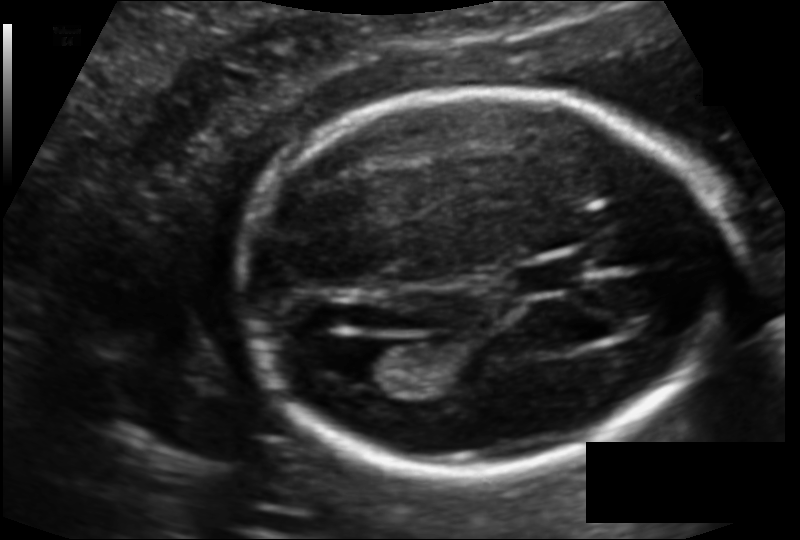
Fetal head ultrasound. Image width: 96.9 mm. Where is the cavum septum pellucidum?

CSP bounding box: [511,249,591,301]